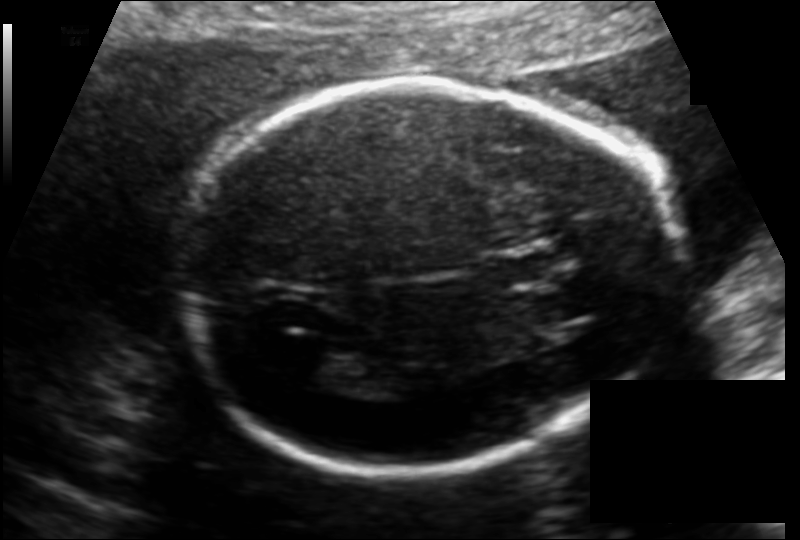
Estimate the fetal head circumference from this 2D ultrasound.

Head circumference: 189.0 mm (image width 104.3 mm).